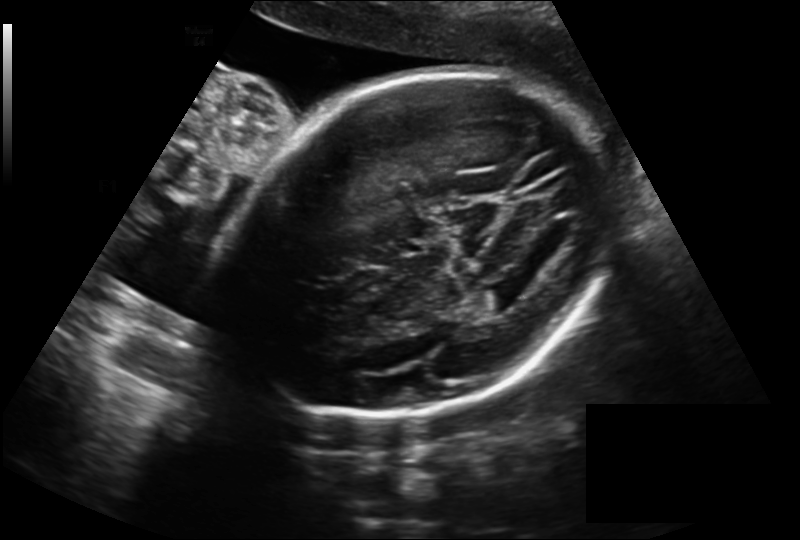
Fetal head ultrasound. Image width: 179.9 mm. Where is the lateral ventricle?

Lateral ventricle bounding box: [475,270,531,318]